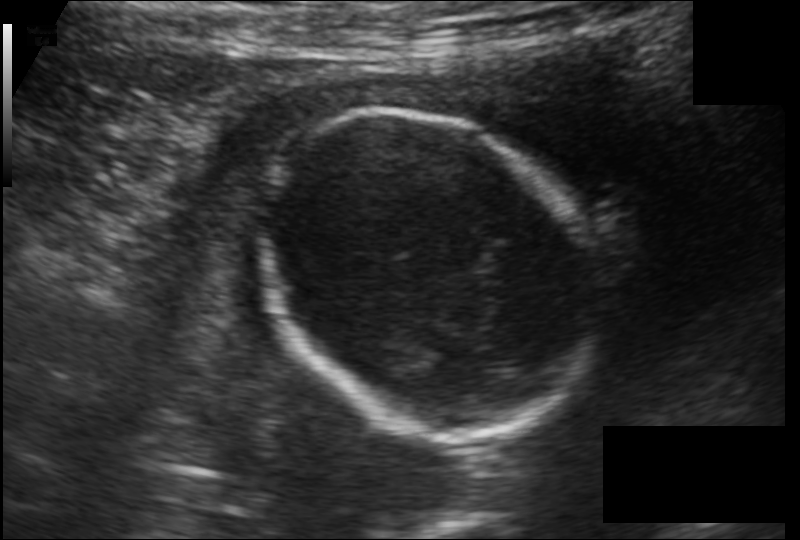
In this fetal head ultrasound, give bounding boxes for the head outline, cavum septum pellucidum (CSP), and lateral ventricle (LV), where visible. Image width: 116.2 mm.

Head: [254,113,601,431]